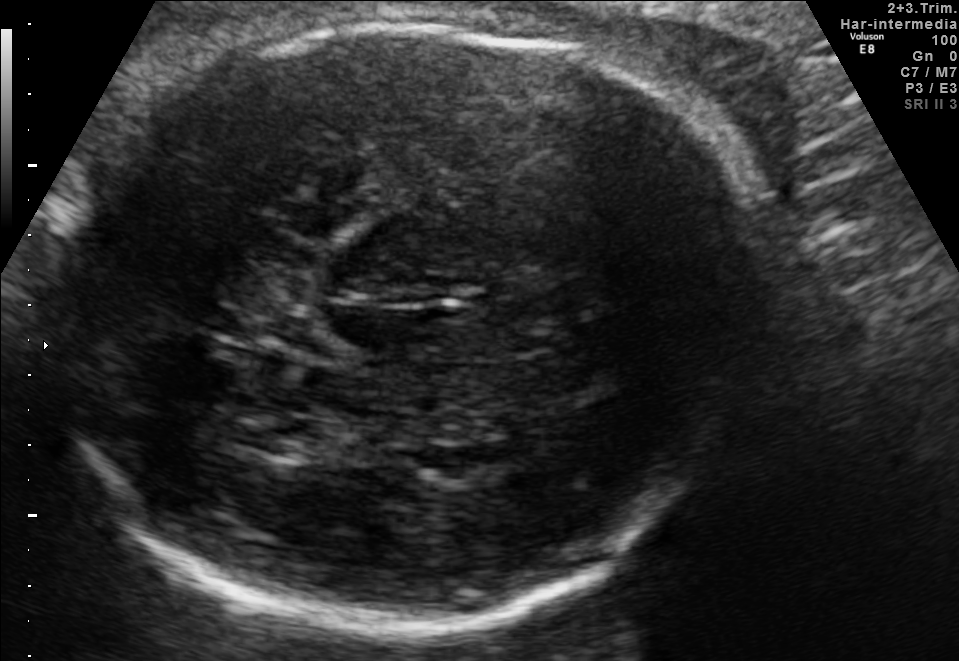
Fetal brain, trans-thalamic plane. Where is the fetal head?

Head bounding box: [49,21,766,626]